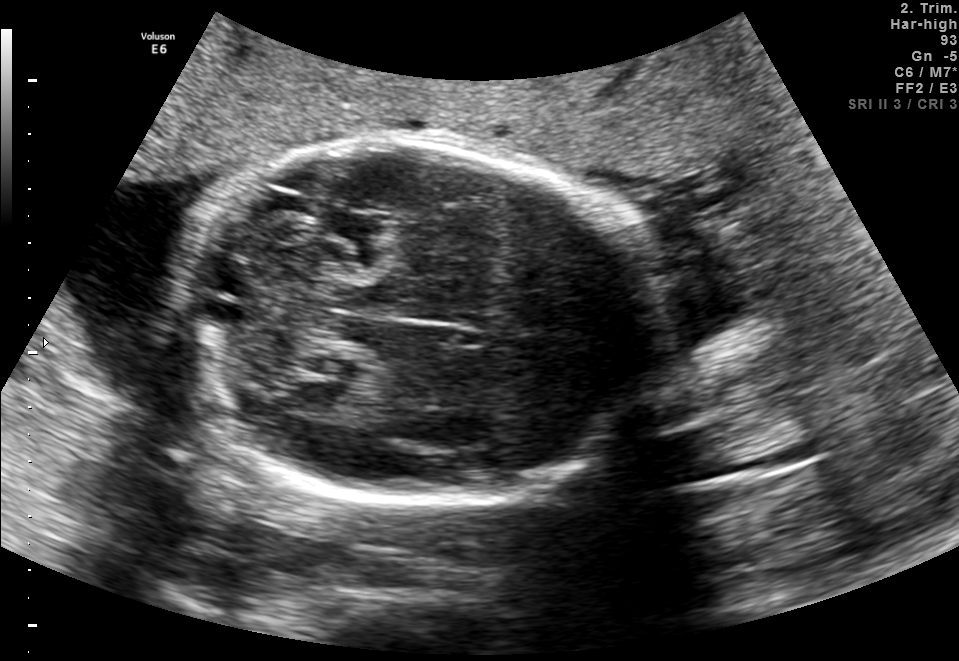
In this fetal brain, trans-cerebellum plane, give the bounding box of the fetal head.

[175,140,644,503]